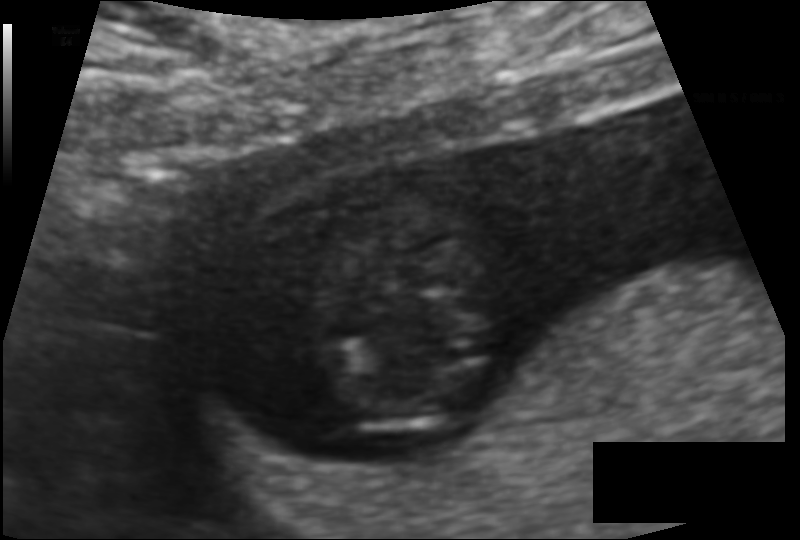
Measure the fetal head circumference shown in this ultrasound image. Image width: 75.5 mm.

Head circumference: 64.5 mm.